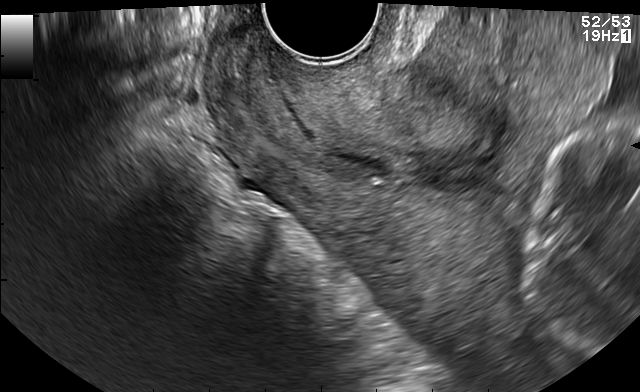
Identify the standard plane in this ultrasound image: fetal abdomen, fetal brain, fetal femur, fetal thorax, maternal cervix, or other. If it's fetal brain and one of the three standard brain planes (trans-thalamic, trans-cerebellum, trans-ventricular), name which.

Maternal cervix